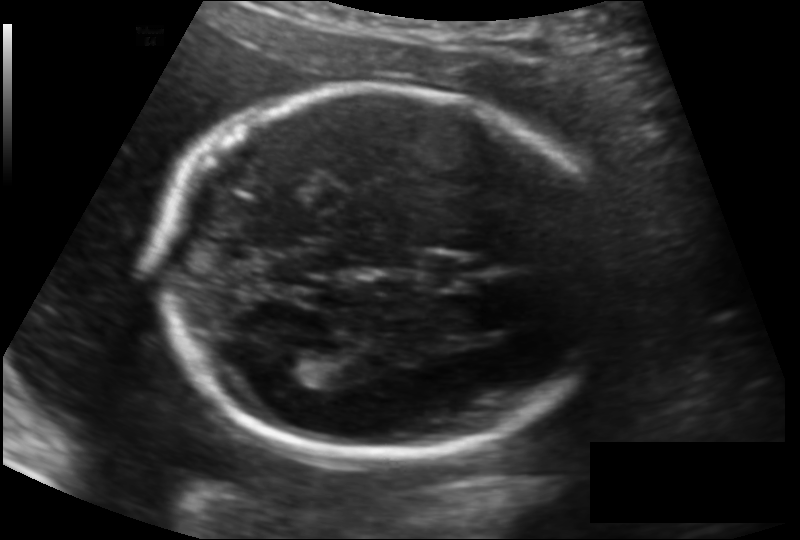
Fetal head ultrasound. Image width: 107.5 mm. Give [x1,y1,x2,y2] bounding boxes for each visible structure among: fetal head, CSP, LV.

Head: [158,87,610,458]
CSP: [412,251,474,292]
Lateral ventricle: [270,345,335,390]